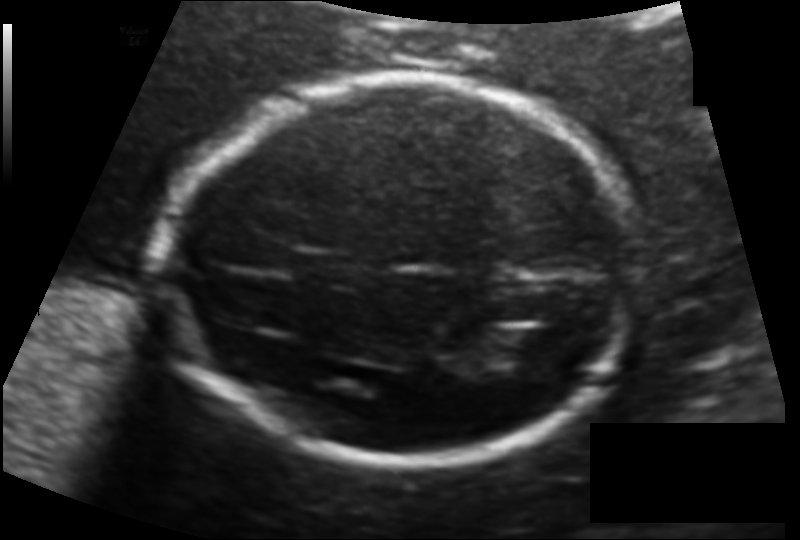
In this fetal head ultrasound, give the bounding box of the fetal head. Image width: 98.0 mm.

[164,75,644,465]